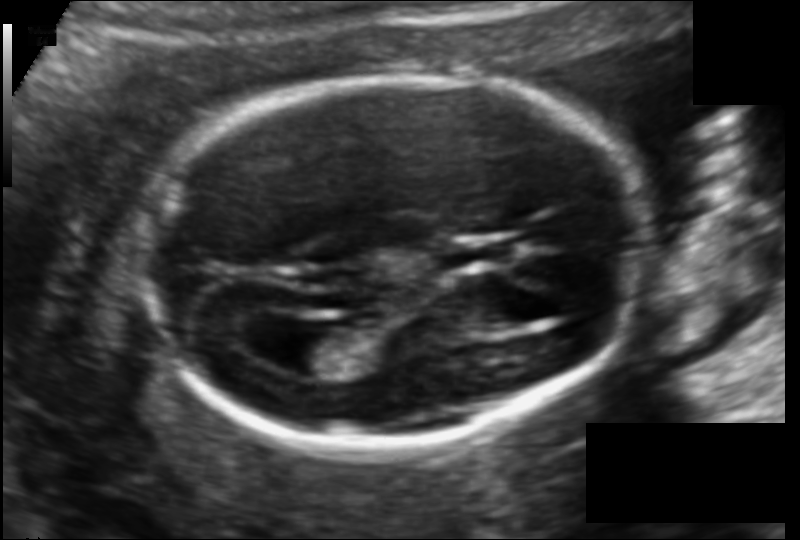
Fetal head ultrasound. Image width: 91.5 mm. Locate the fetal head and, if visible, the cavum septum pellucidum (CSP) and lateral ventricle (LV). Give bounding boxes as [x1,y1,x2,y2].

Head: [141,77,646,447]
CSP: [441,237,507,273]
Lateral ventricle: [257,323,335,379]